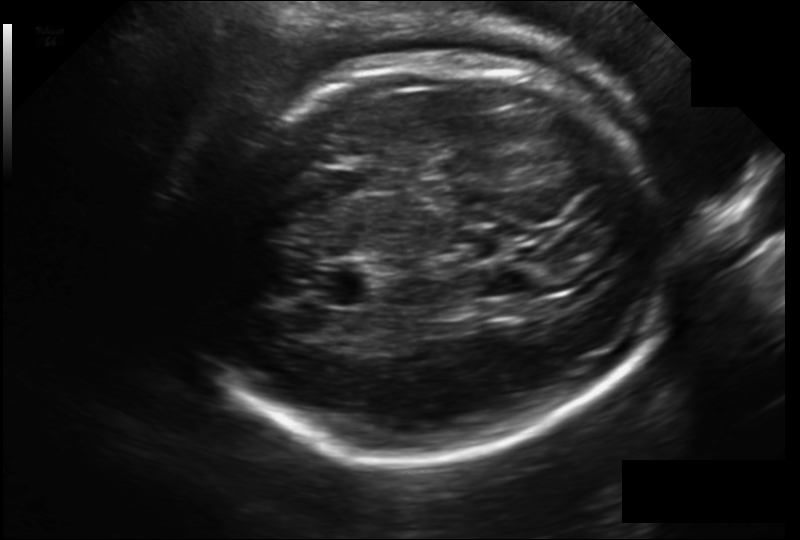
What is the fetal head circumference? Image width is 162.0 mm.

286.5 mm